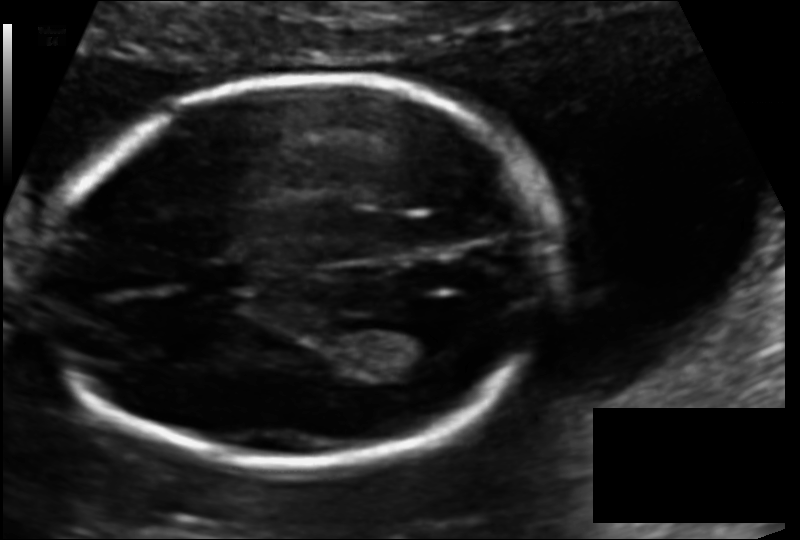
What is the fetal head circumference? Image width is 90.5 mm.

167.7 mm